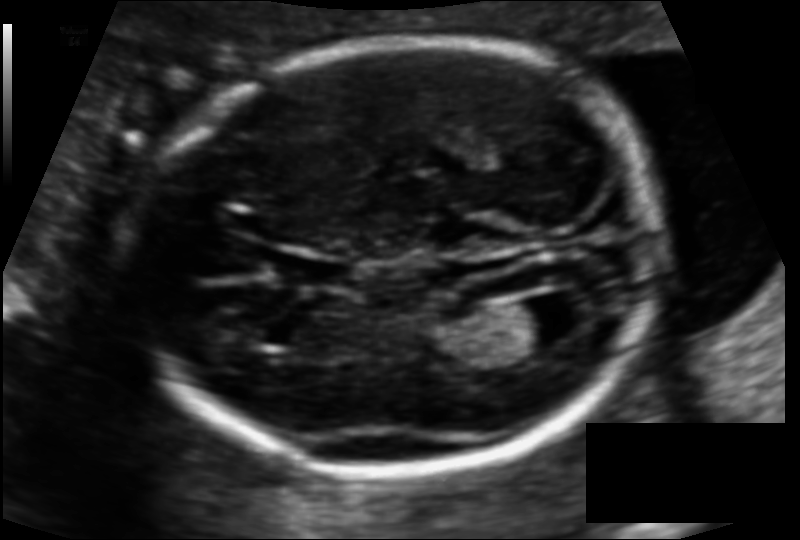
In this fetal head ultrasound, give the bounding box of the cavum septum pellucidum. Image width: 88.1 mm.

[284,253,353,292]